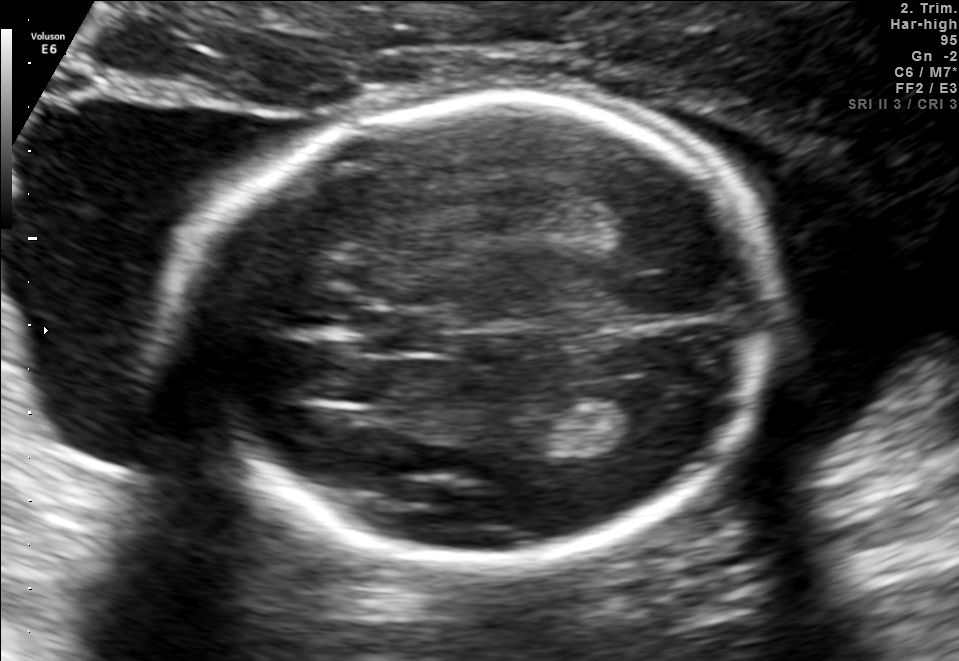
Fetal brain, trans-thalamic plane. Where is the fetal head?

Head bounding box: [186,97,777,554]